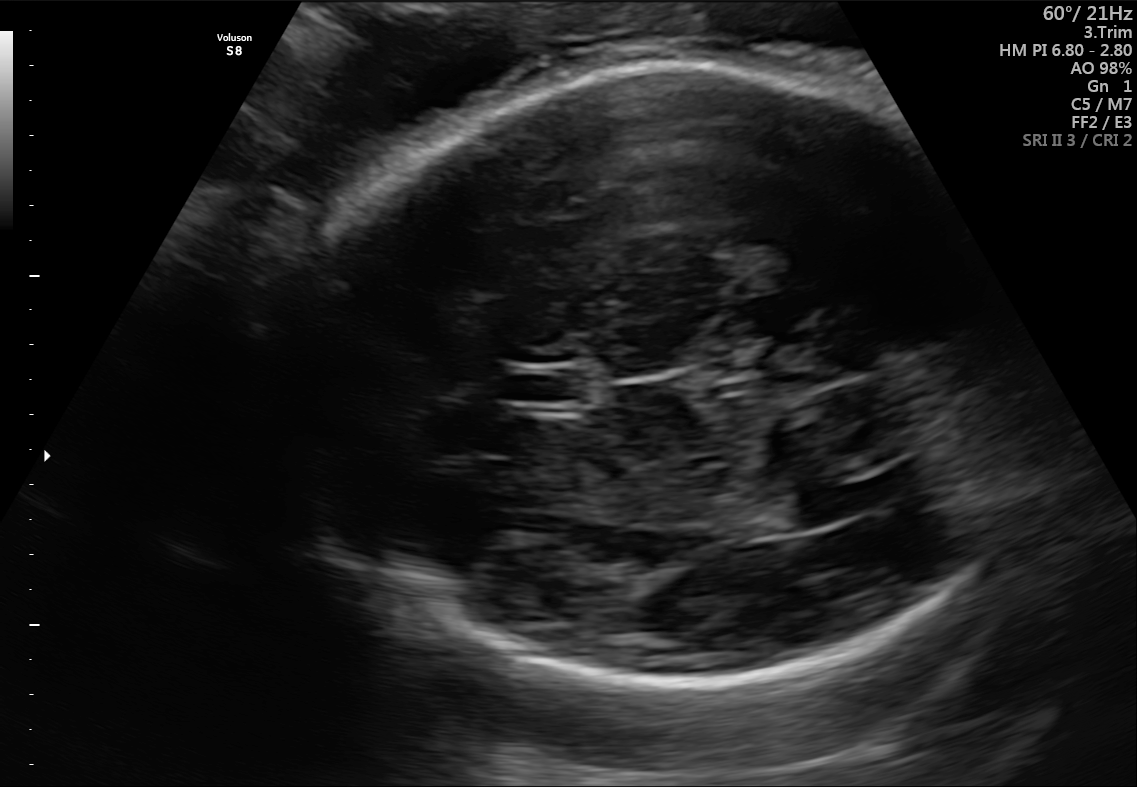
Fetal brain, trans-thalamic plane. Where is the fetal head?

Head bounding box: [256,63,1016,686]